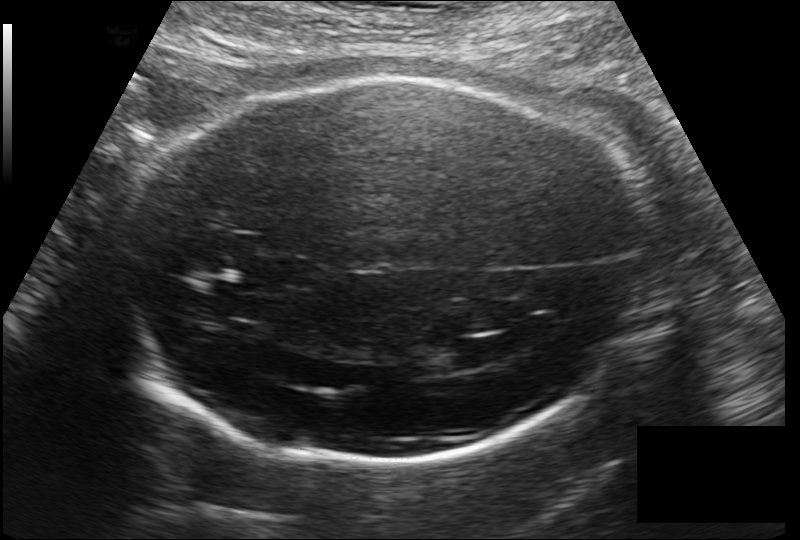
Measure the fetal head circumference shown in this ultrasound image. Image width: 142.0 mm.

Head circumference: 263.5 mm.